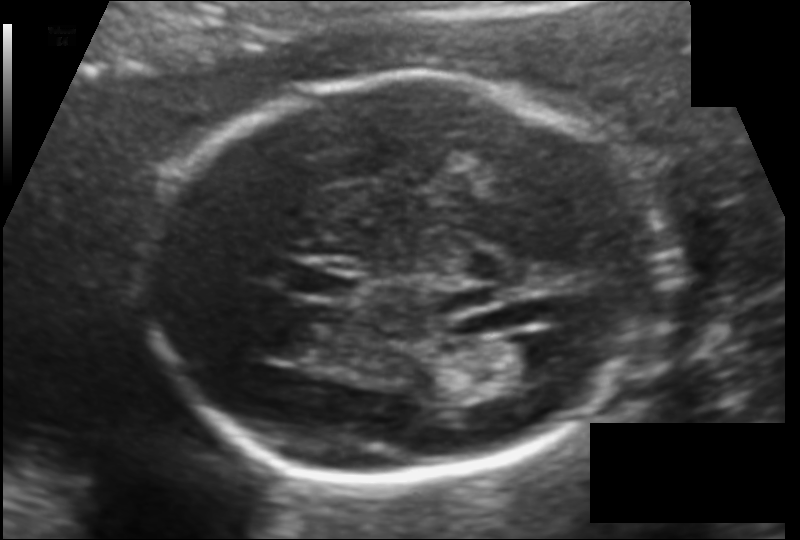
In this fetal head ultrasound, give the bounding box of the lateral ventricle. Image width: 95.9 mm.

[485,329,571,386]